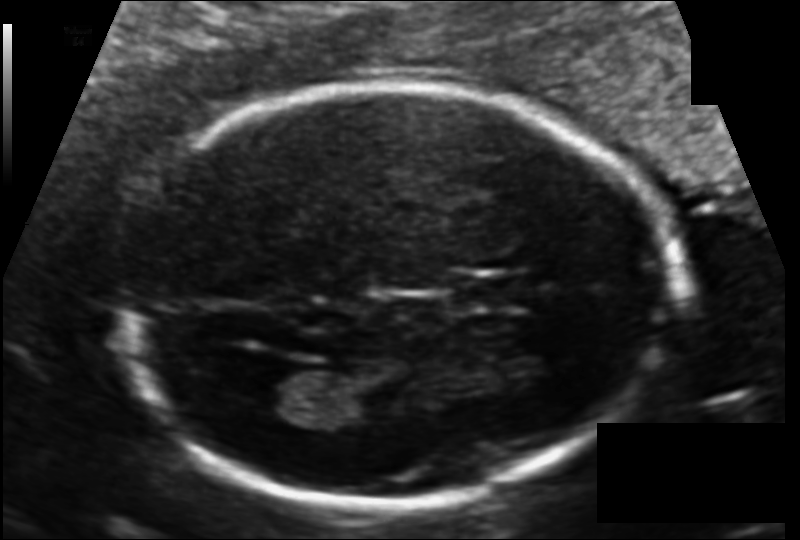
Fetal head ultrasound. Image width: 90.0 mm. Locate the fetal head.

Head: [116,87,679,507]